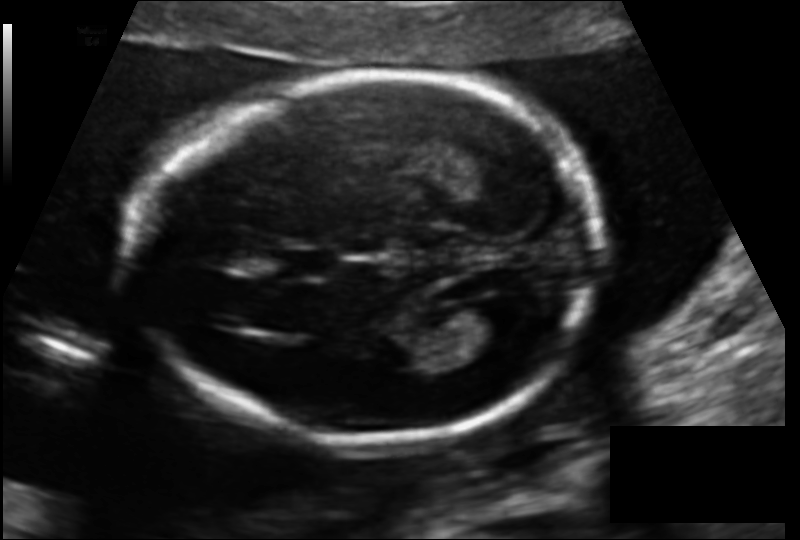
Fetal head ultrasound. Image width: 100.2 mm. Give [x1,y1,x2,y2] bounding boxes for each visible structure among: fetal head, CSP, LV.

Head: [138,76,597,441]
CSP: [278,248,333,277]
Lateral ventricle: [455,283,533,351]